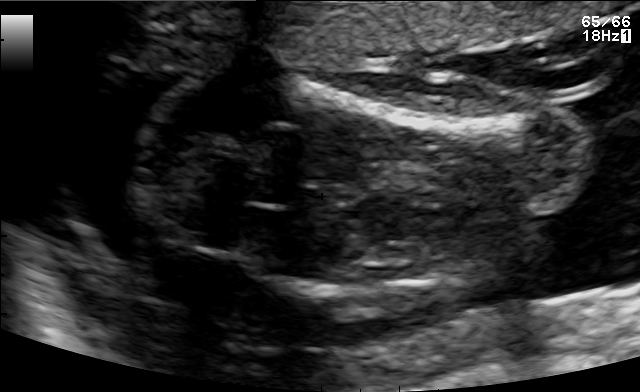
This is a 2D ultrasound frame. Does it show fetal abdomen, fetal brain, fetal femur, fetal thorax, maternal cervix, or other? If it's fetal brain and one of the three standard brain planes (trans-thalamic, trans-cerebellum, trans-ventricular), name which.

Fetal femur